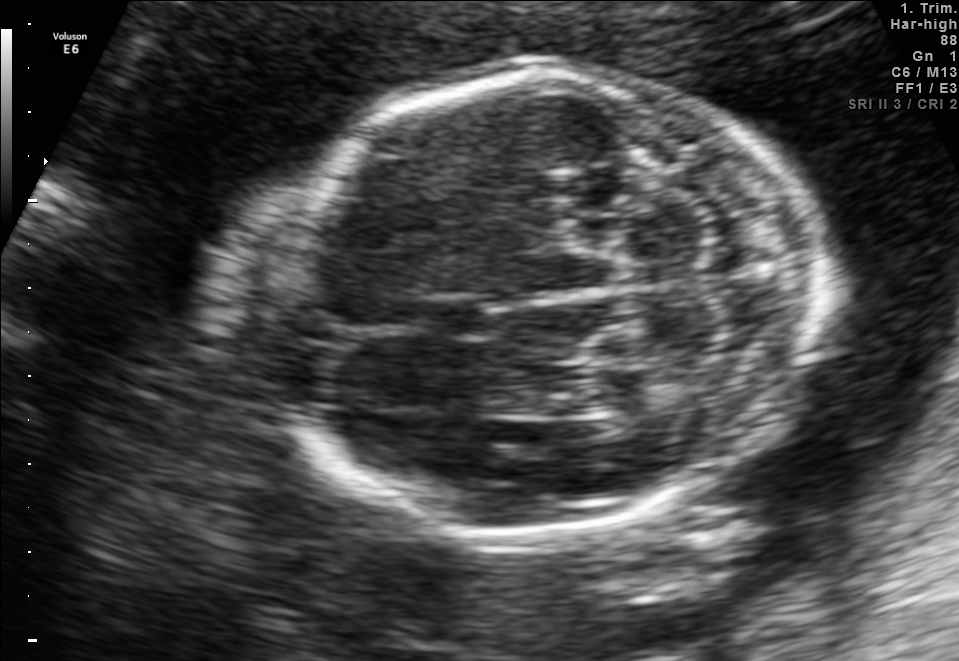
In this fetal brain, trans-cerebellum plane, give the bounding box of the cavum septum pellucidum.

[414,293,496,339]